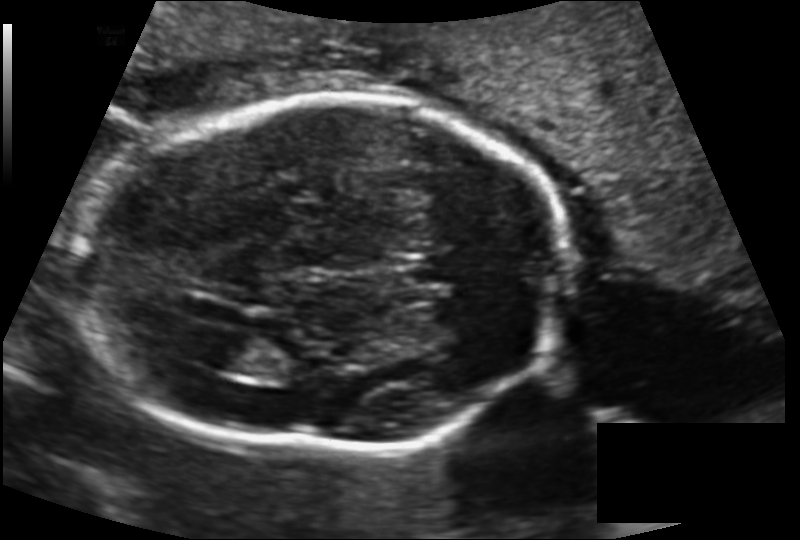
In this fetal head ultrasound, give the bounding box of the cavum septum pellucidum. Image width: 114.0 mm.

[401,255,462,285]